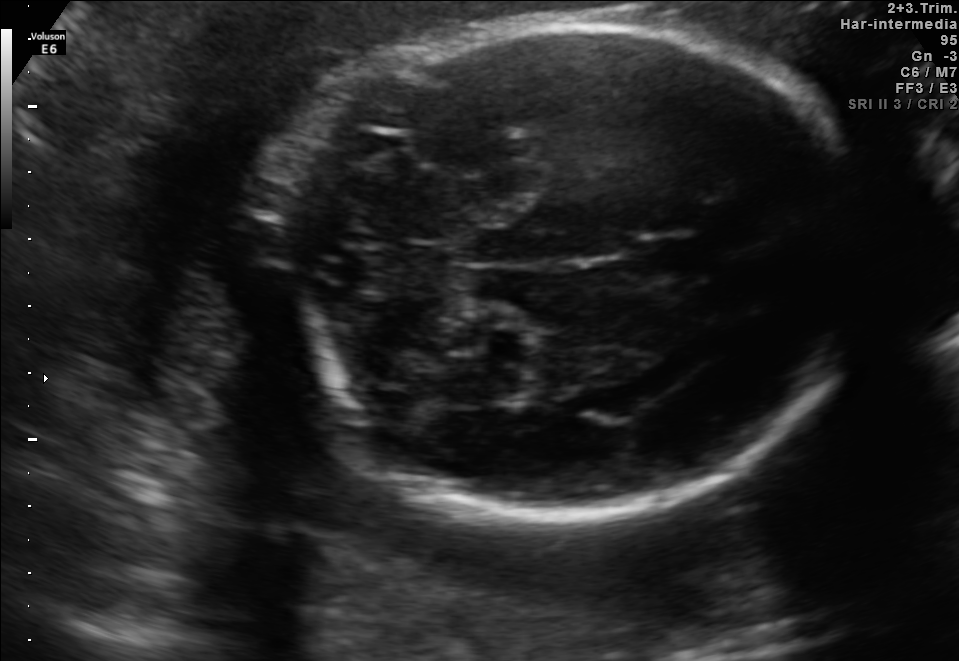
Fetal brain, trans-cerebellum plane. Locate the cavum septum pellucidum.

CSP: [631,227,709,285]